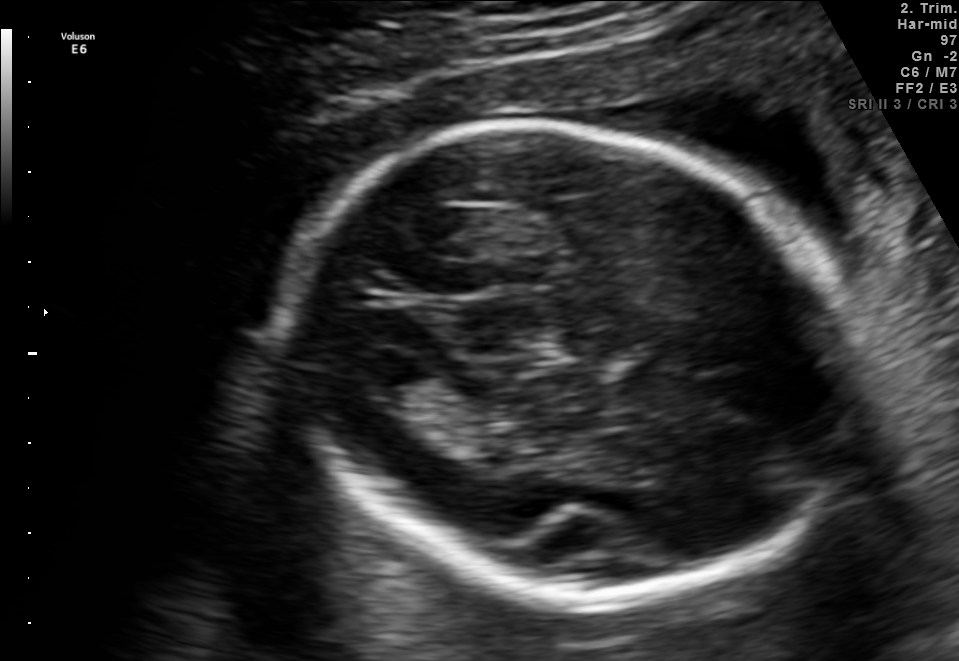
Fetal brain, trans-thalamic plane. Locate the fetal head and, if visible, the cavum septum pellucidum (CSP) and lateral ventricle (LV). Give bounding boxes as [x1,y1,x2,y2].

Head: [288,123,861,604]
Lateral ventricle: [345,324,437,414]